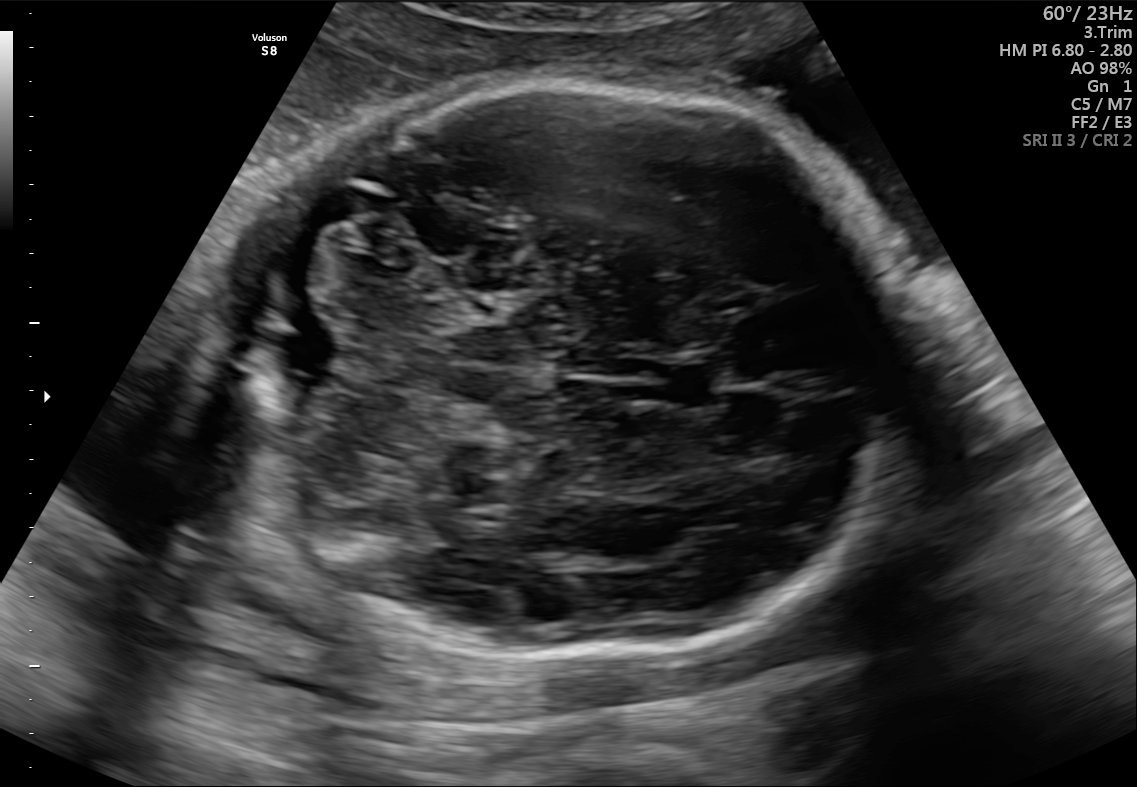
Fetal brain, trans-cerebellum plane. Locate the fetal head and, if visible, the cavum septum pellucidum (CSP) and lateral ventricle (LV). Give bounding boxes as [x1,y1,x2,y2].

Head: [209,81,909,663]
CSP: [650,356,725,406]